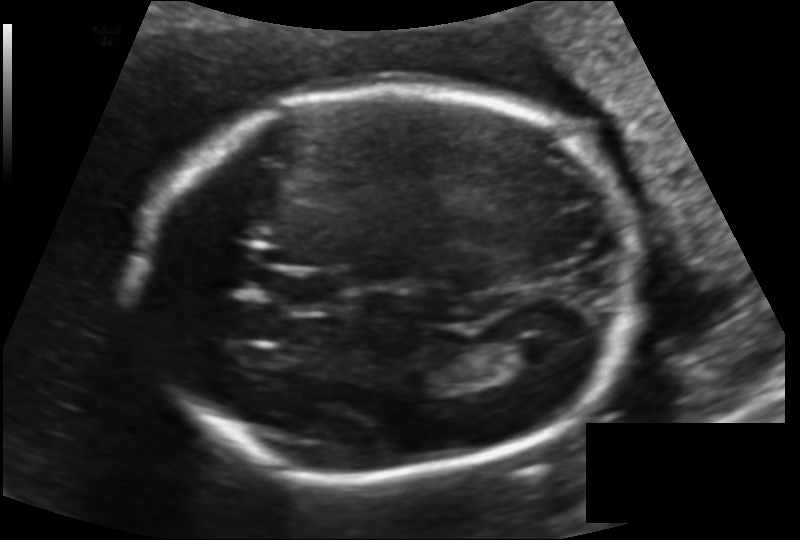
In this fetal head ultrasound, give the bounding box of the lateral ventricle. Image width: 115.0 mm.

[501,330,560,373]